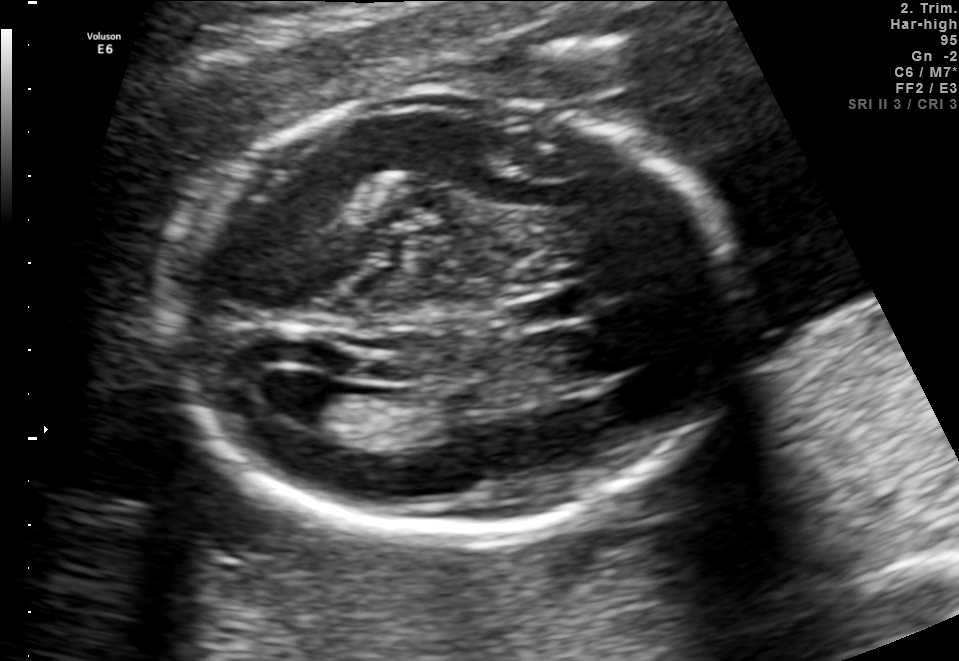
Fetal brain, trans-ventricular plane. Locate the lateral ventricle.

Lateral ventricle: [244,359,346,435]